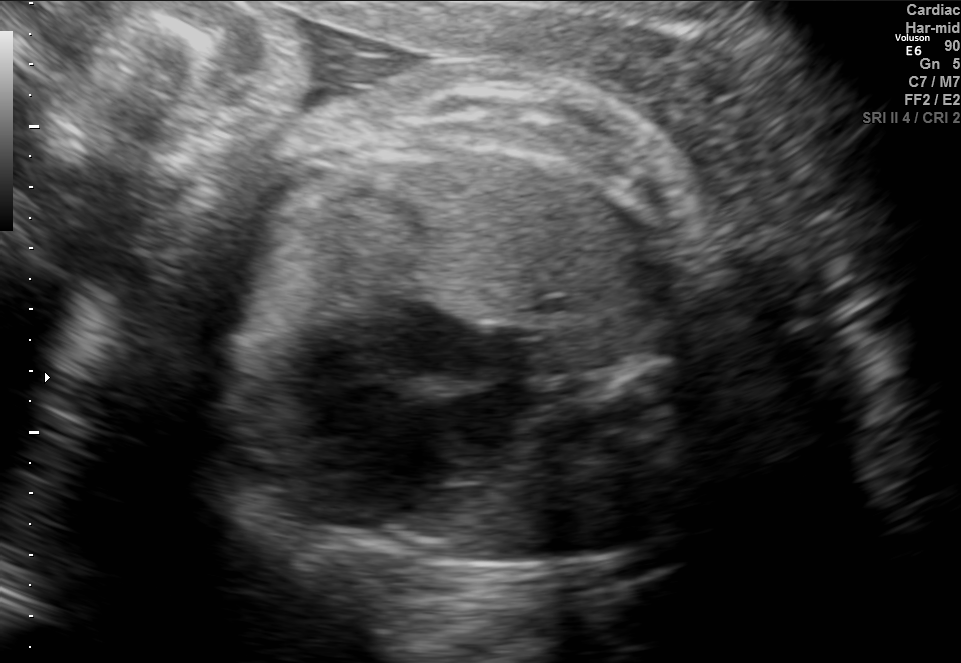
Identify the standard plane in this ultrasound image: fetal abdomen, fetal brain, fetal femur, fetal thorax, maternal cervix, or other. If it's fetal brain and one of the three standard brain planes (trans-thalamic, trans-cerebellum, trans-ventricular), name which.

Fetal thorax